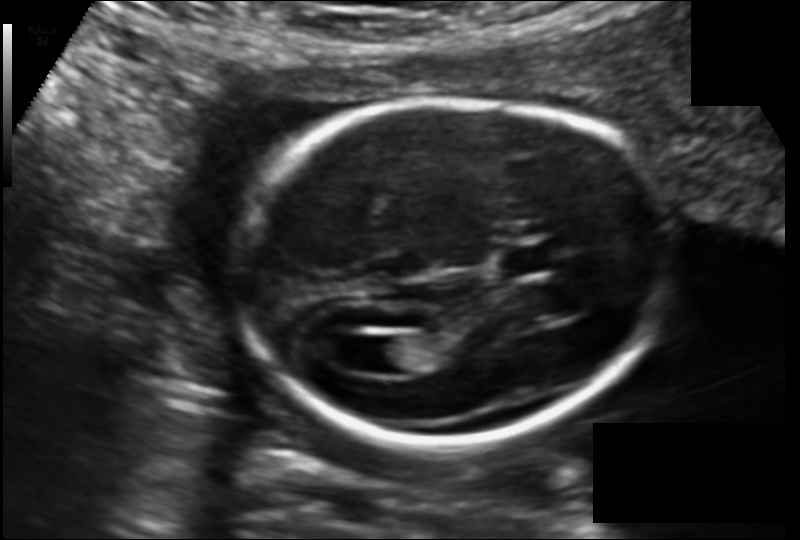
In this fetal head ultrasound, give the bounding box of the cavum septum pellucidum. Image width: 107.8 mm.

[495,239,564,280]